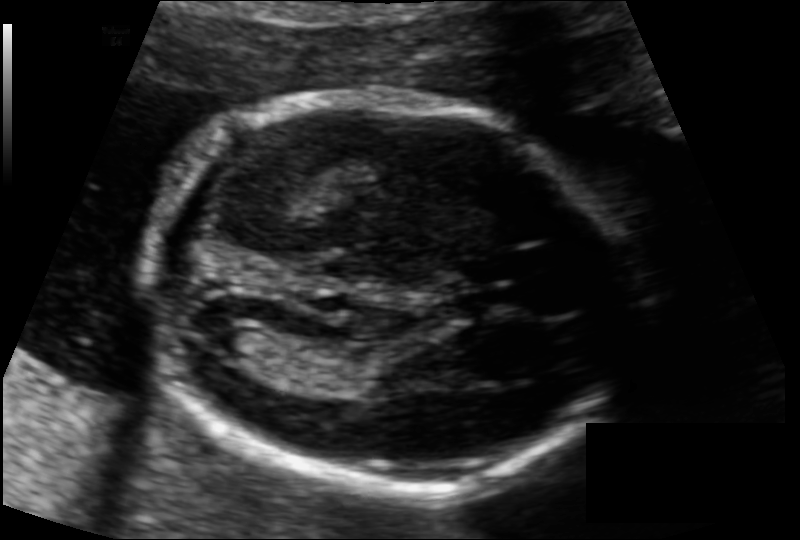
What is the fetal head circumference? Image width is 86.5 mm.

154.5 mm